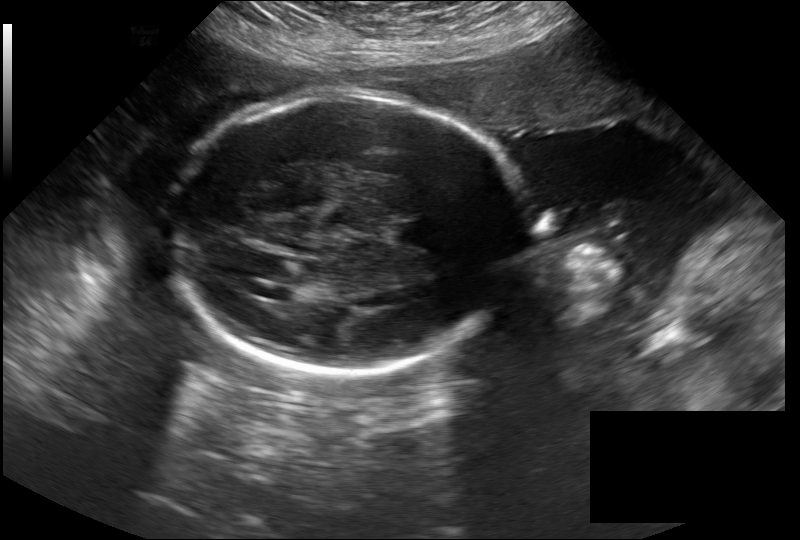
Fetal head ultrasound. Image width: 223.0 mm. Where is the fetal head?

Head bounding box: [167,92,523,374]